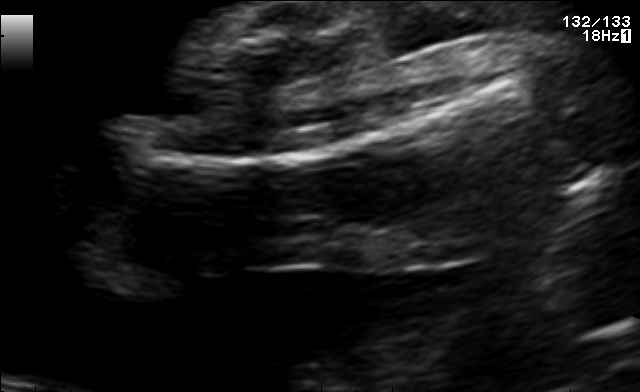
Classify this ultrasound image as one of these — fetal abdomen, fetal brain, fetal femur, fetal thorax, maternal cervix, or other. If it's fetal brain and one of the three standard brain planes (trans-thalamic, trans-cerebellum, trans-ventricular), name which.

Fetal femur